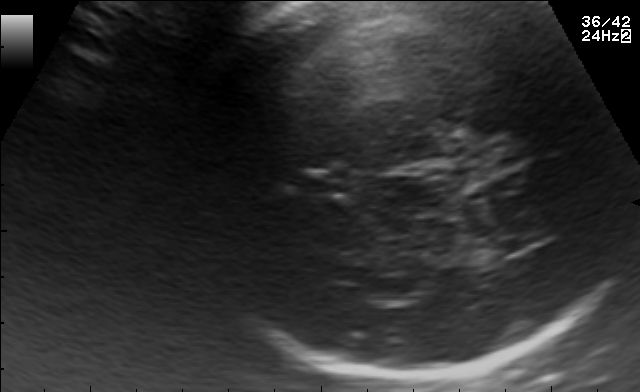
Fetal brain, trans-thalamic plane. Locate the fetal head and, if visible, the cavum septum pellucidum (CSP) and lateral ventricle (LV). Give bounding boxes as [x1,y1,x2,y2].

Head: [182,2,627,378]
CSP: [296,172,349,194]